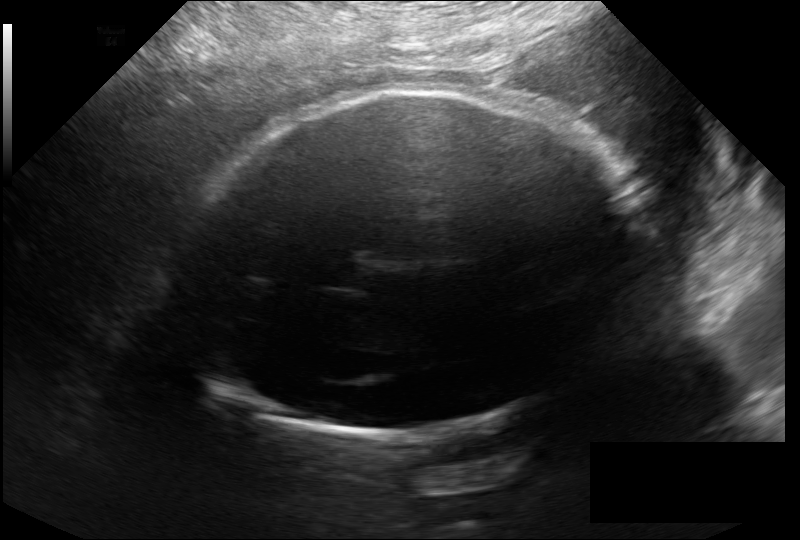
In this fetal head ultrasound, give bounding boxes for the head outline, cavum septum pellucidum (CSP), and lateral ventricle (LV), where visible. Image width: 196.9 mm.

Head: [180,90,626,435]